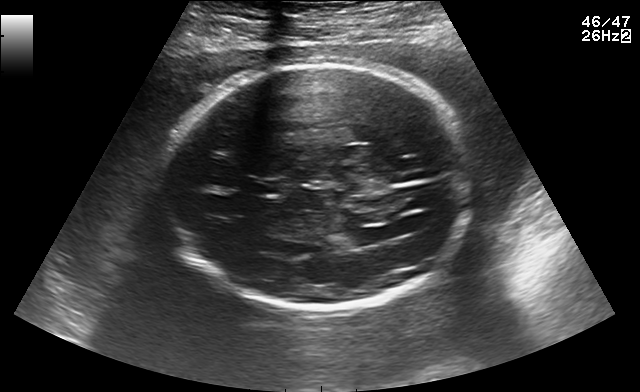
Fetal brain, trans-ventricular plane. Where is the fetal head?

Head bounding box: [160,59,476,317]